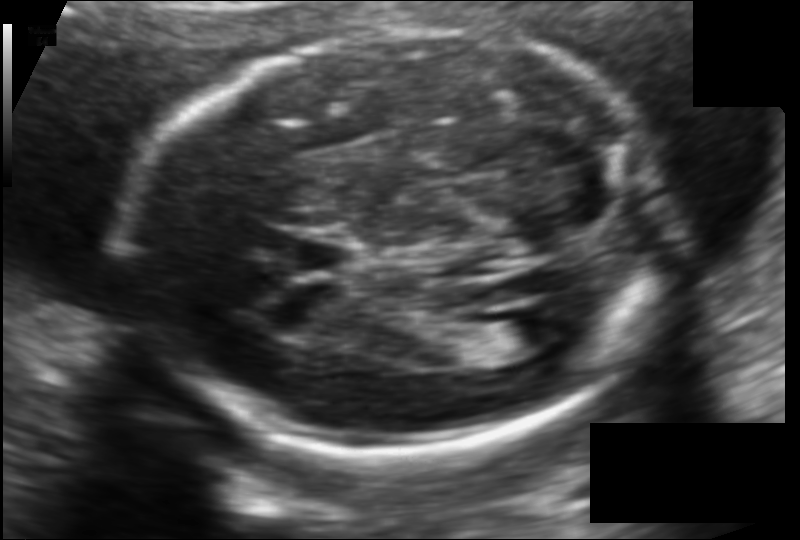
Fetal head ultrasound. Image width: 94.7 mm. Where is the cavum septum pellucidum?

CSP bounding box: [290,232,358,278]